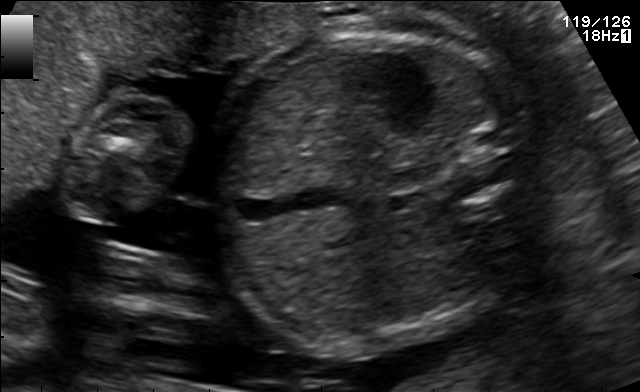
This is a 2D ultrasound frame. Does it show fetal abdomen, fetal brain, fetal femur, fetal thorax, maternal cervix, or other? If it's fetal brain and one of the three standard brain planes (trans-thalamic, trans-cerebellum, trans-ventricular), name which.

Fetal abdomen